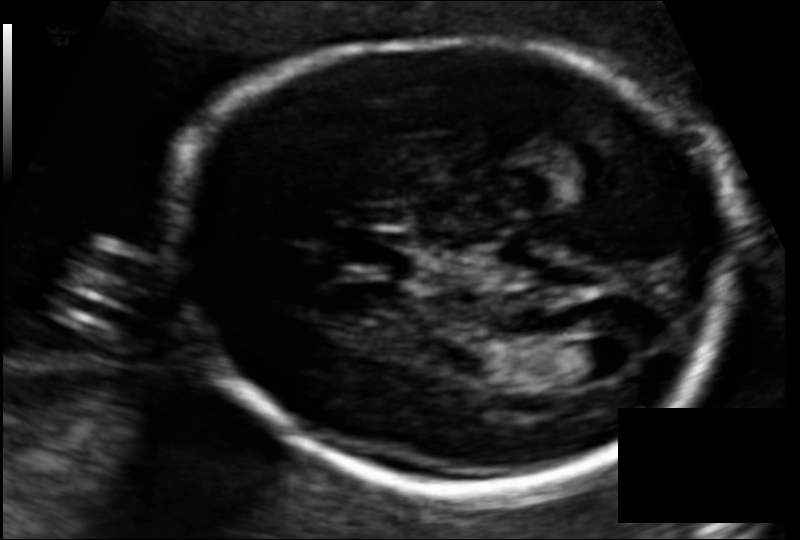
Fetal head ultrasound. Image width: 86.4 mm. Where is the fetal head?

Head bounding box: [164,40,729,487]